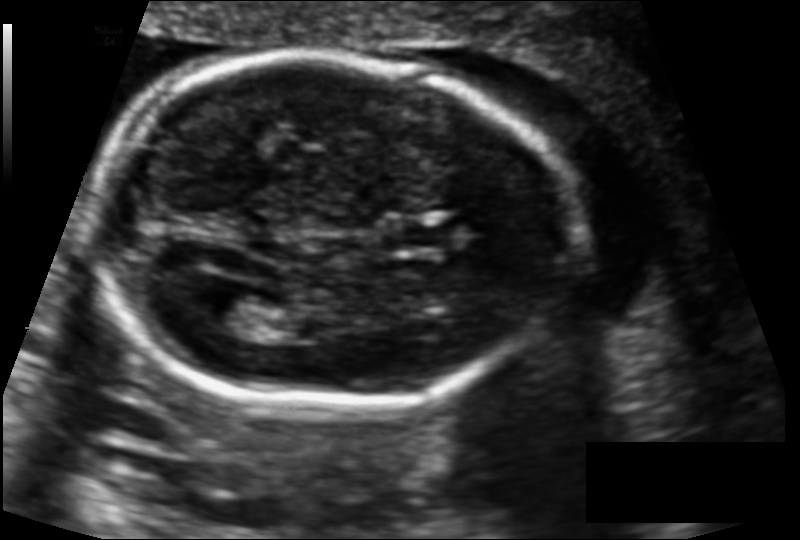
Fetal head ultrasound. Image width: 97.4 mm. Locate the fetal head and, if visible, the cavum septum pellucidum (CSP) and lateral ventricle (LV). Give bounding boxes as [x1,y1,x2,y2].

Head: [91,55,576,407]
CSP: [382,218,452,251]
Lateral ventricle: [202,282,271,339]